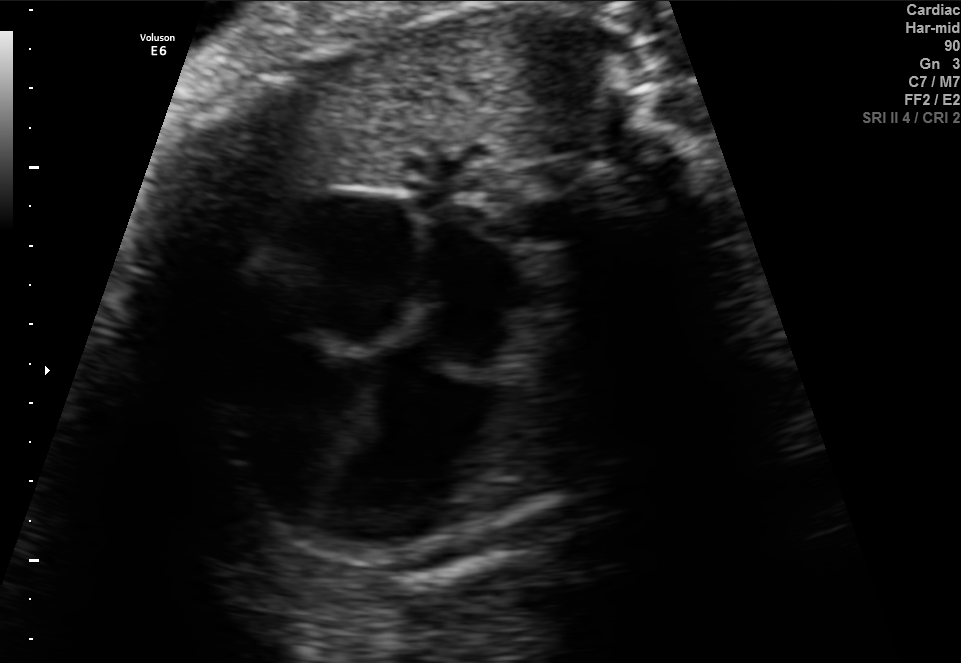
Which standard ultrasound plane is shown: fetal abdomen, fetal brain, fetal femur, fetal thorax, maternal cervix, or other? If it's fetal brain and one of the three standard brain planes (trans-thalamic, trans-cerebellum, trans-ventricular), name which.

Fetal thorax